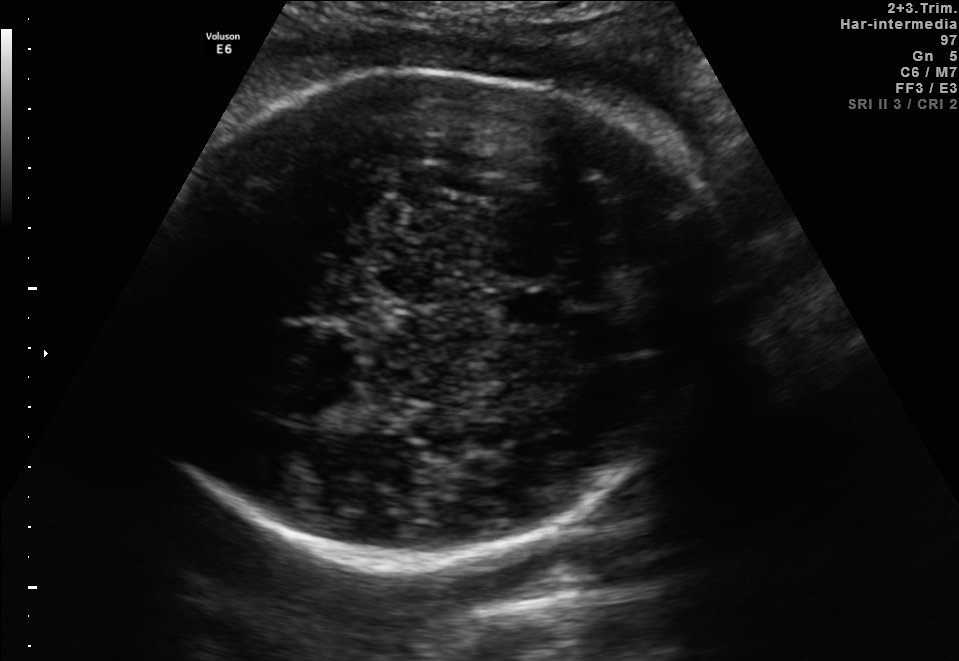
Fetal brain, trans-thalamic plane. Where is the fetal head?

Head bounding box: [139,75,726,572]